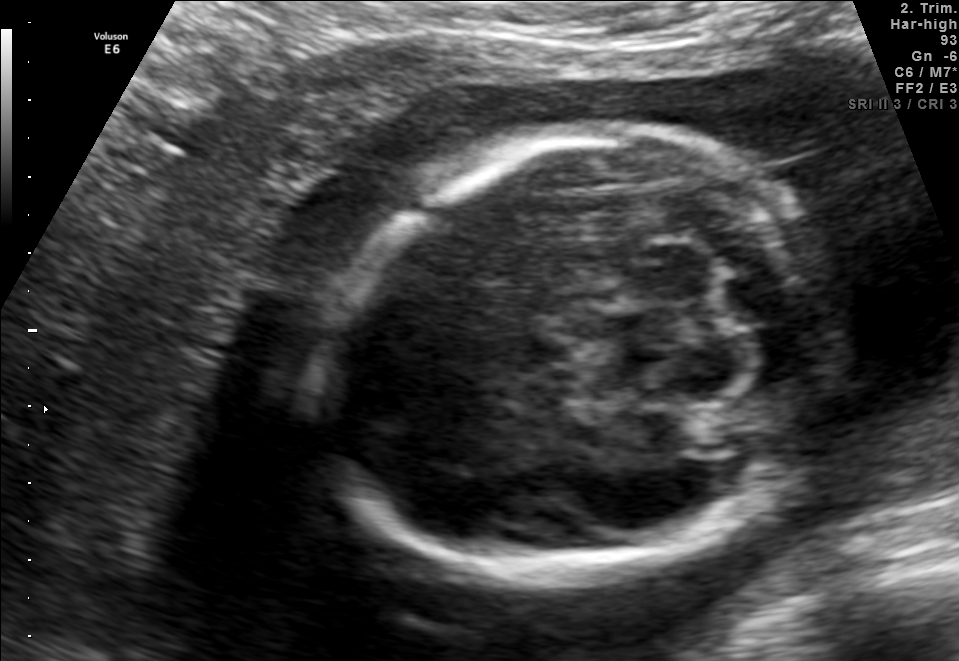
Fetal brain, trans-cerebellum plane. Give [x1,y1,x2,y2] bounding boxes for each visible structure among: fetal head, CSP, LV.

Head: [323,127,826,582]